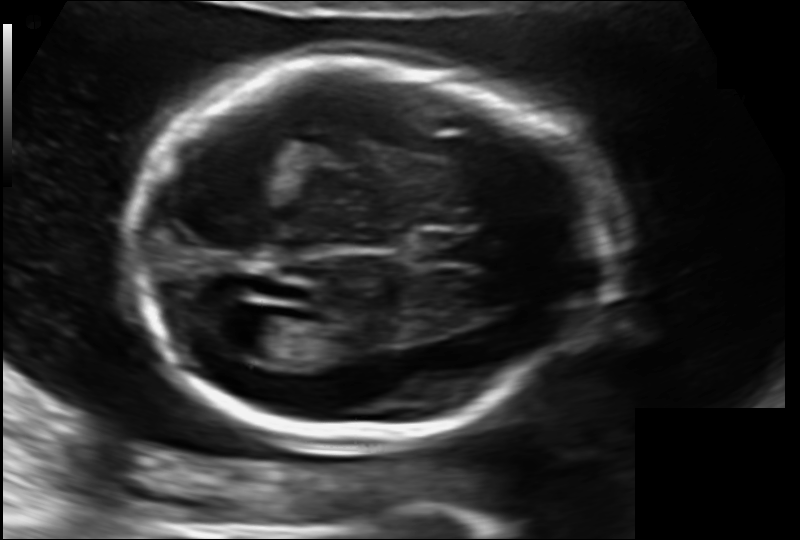
Fetal head ultrasound. Image width: 103.9 mm. Locate the lateral ventricle.

Lateral ventricle: [230,310,310,366]